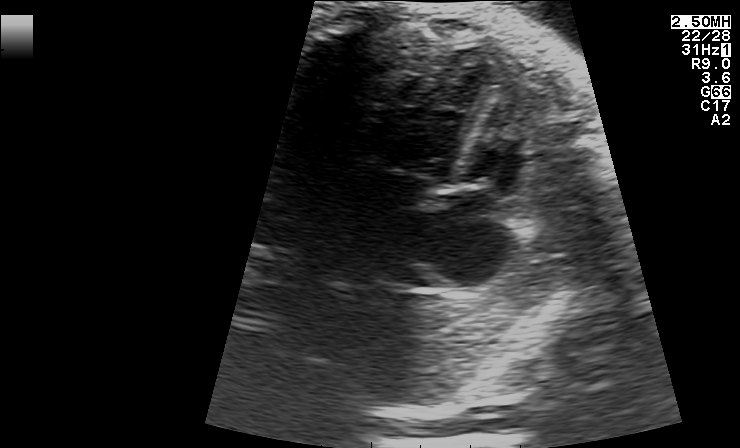
Classify this ultrasound image as one of these — fetal abdomen, fetal brain, fetal femur, fetal thorax, maternal cervix, or other. If it's fetal brain and one of the three standard brain planes (trans-thalamic, trans-cerebellum, trans-ventricular), name which.

Fetal thorax